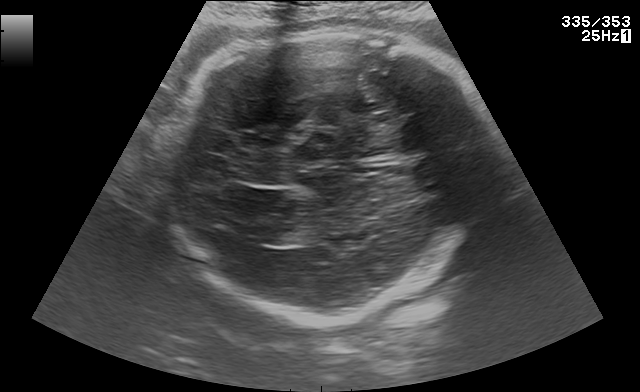
Fetal brain, trans-thalamic plane. Give [x1,y1,x2,y2] bounding boxes for each visible structure among: fetal head, CSP, LV.

Head: [169,26,502,321]
Lateral ventricle: [257,225,312,246]